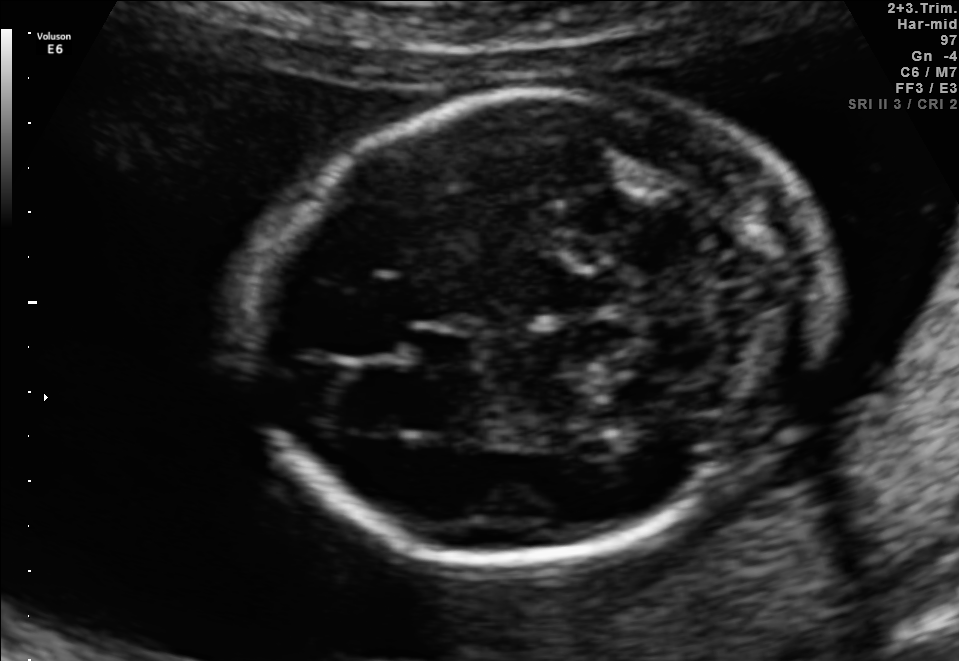
Fetal brain, trans-cerebellum plane. Where is the cavum septum pellucidum?

CSP bounding box: [411,323,476,369]